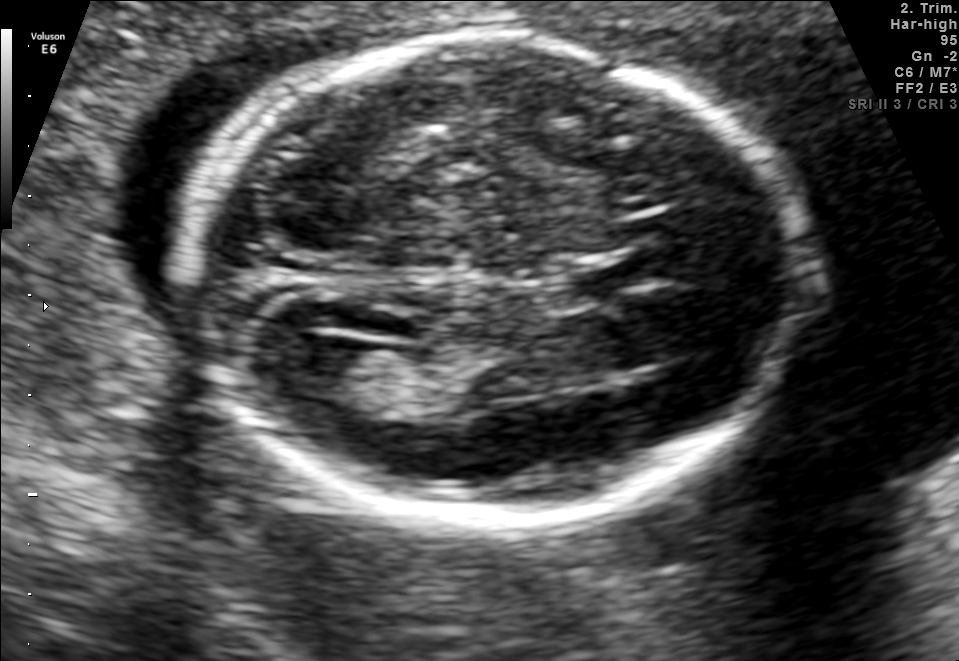
Fetal brain, trans-ventricular plane. Where is the cavum septum pellucidum?

CSP bounding box: [530,238,668,314]